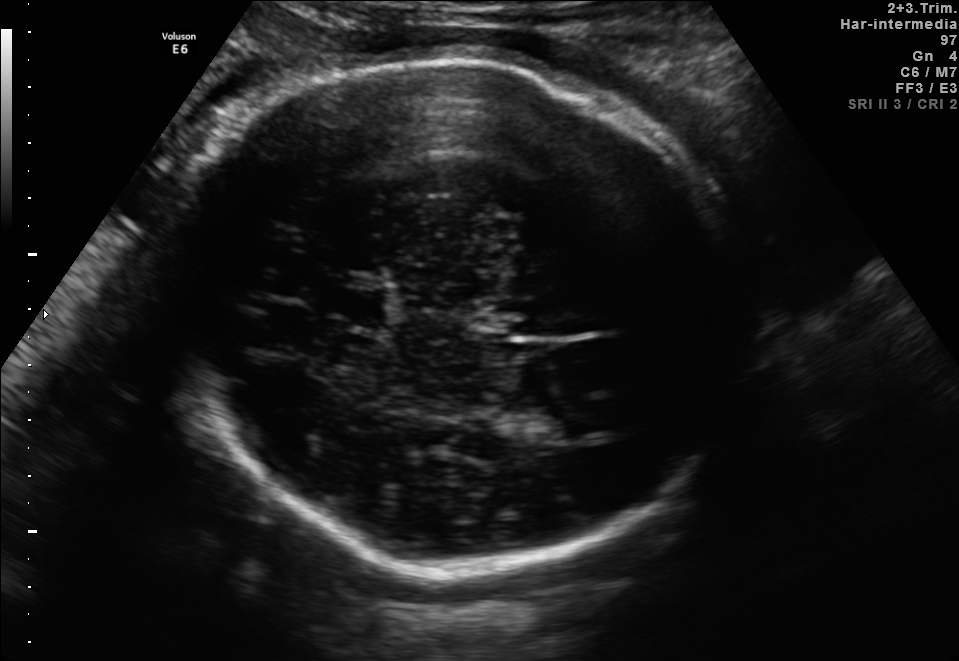
Classify this ultrasound image as one of these — fetal abdomen, fetal brain, fetal femur, fetal thorax, maternal cervix, or other. If it's fetal brain and one of the three standard brain planes (trans-thalamic, trans-cerebellum, trans-ventricular), name which.

Fetal brain (trans-thalamic plane)